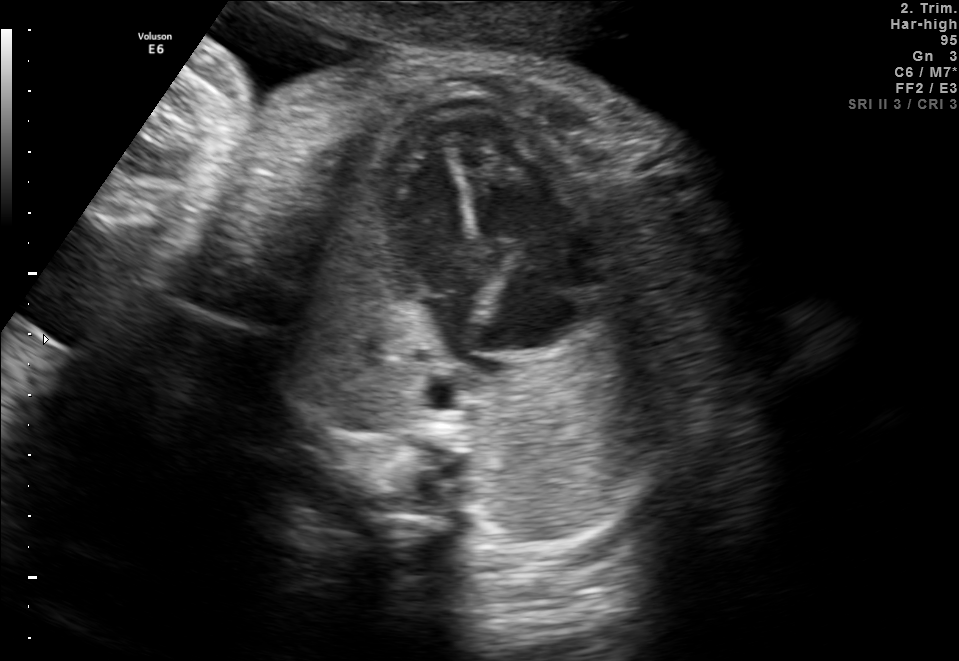
This is a 2D ultrasound frame. Does it show fetal abdomen, fetal brain, fetal femur, fetal thorax, maternal cervix, or other? If it's fetal brain and one of the three standard brain planes (trans-thalamic, trans-cerebellum, trans-ventricular), name which.

Fetal thorax